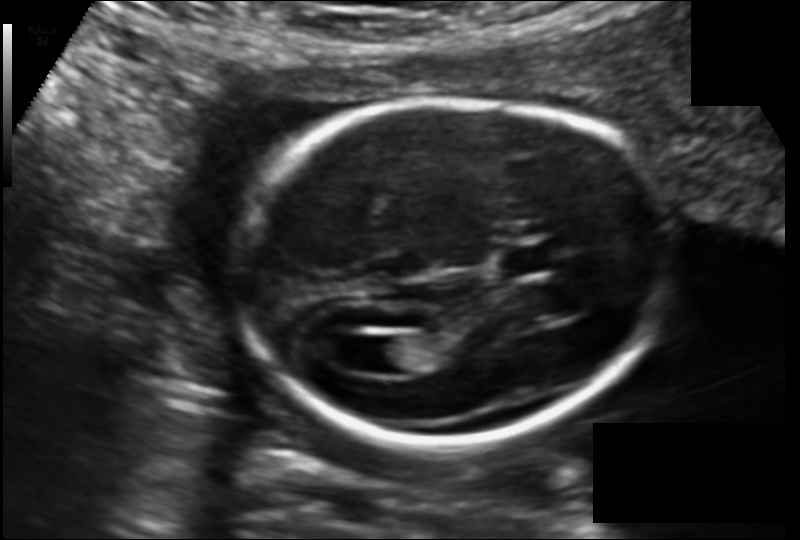
Fetal head ultrasound. Image width: 107.8 mm. Locate the cavum septum pellucidum.

CSP: [495,239,564,280]